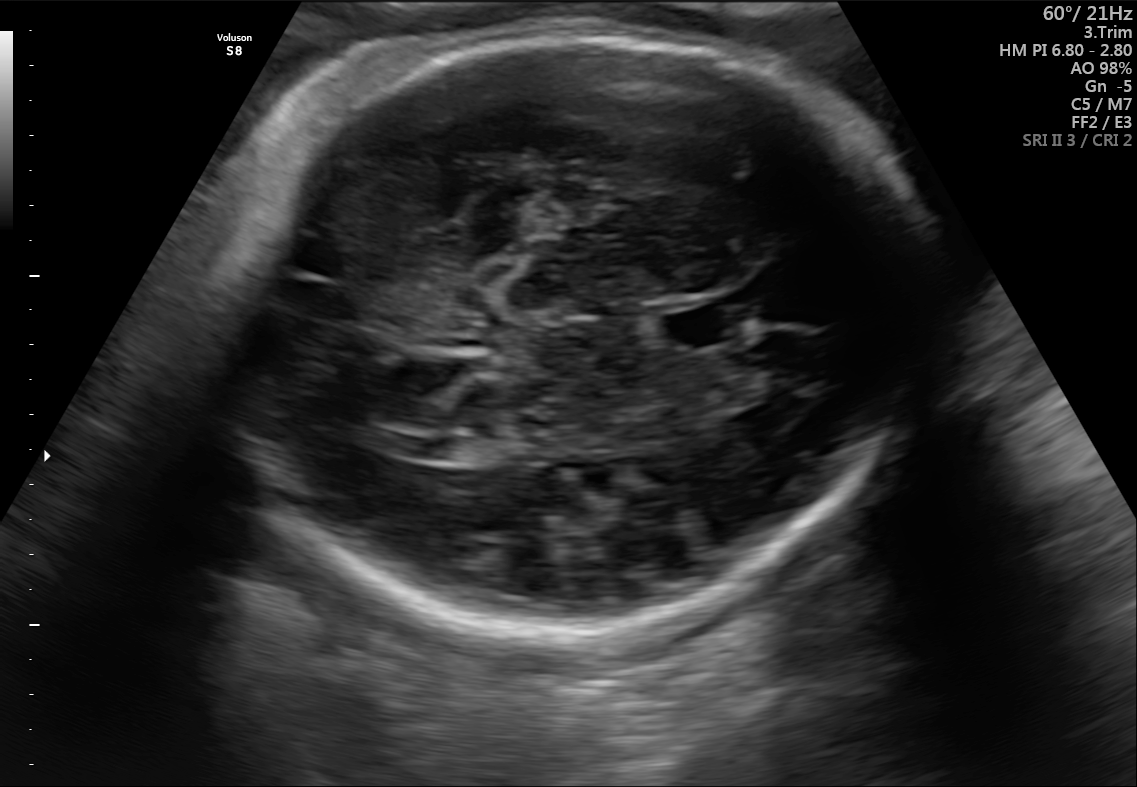
Fetal brain, trans-thalamic plane. Locate the fetal head.

Head: [206,29,931,623]